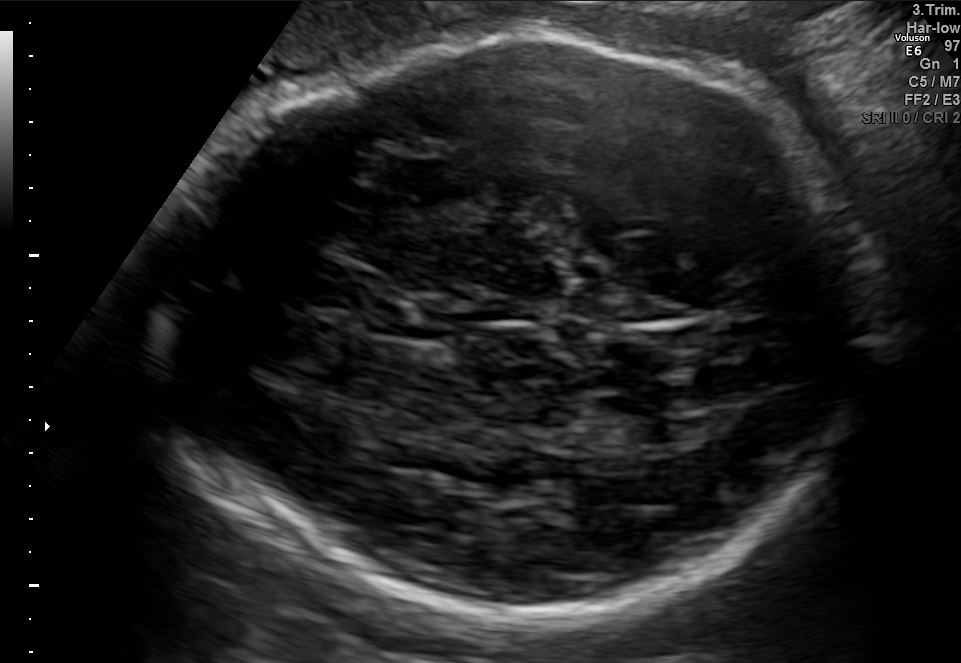
Fetal brain, trans-thalamic plane. Locate the fetal head and, if visible, the cavum septum pellucidum (CSP) and lateral ventricle (LV). Give bounding boxes as [x1,y1,x2,y2].

Head: [150,33,875,616]